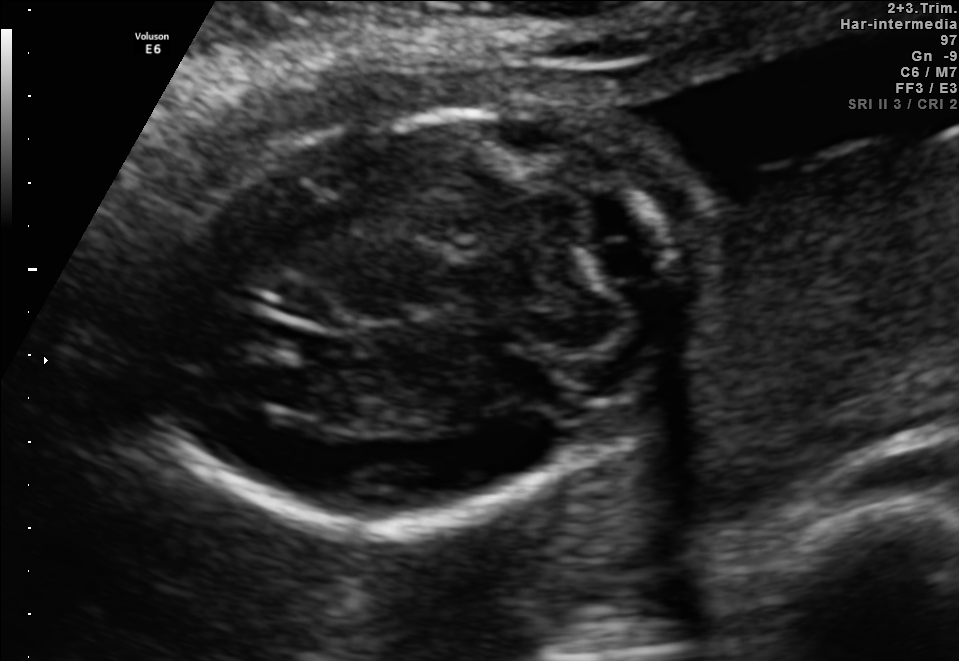
In this fetal brain, trans-cerebellum plane, give the bounding box of the fetal head.

[158,105,717,520]